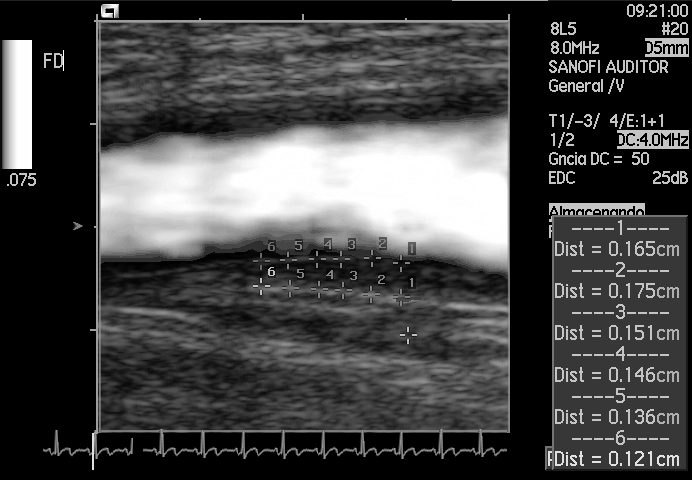
Classify this ultrasound image as one of these — fetal abdomen, fetal brain, fetal femur, fetal thorax, maternal cervix, or other. If it's fetal brain and one of the three standard brain planes (trans-thalamic, trans-cerebellum, trans-ventricular), name which.

Other